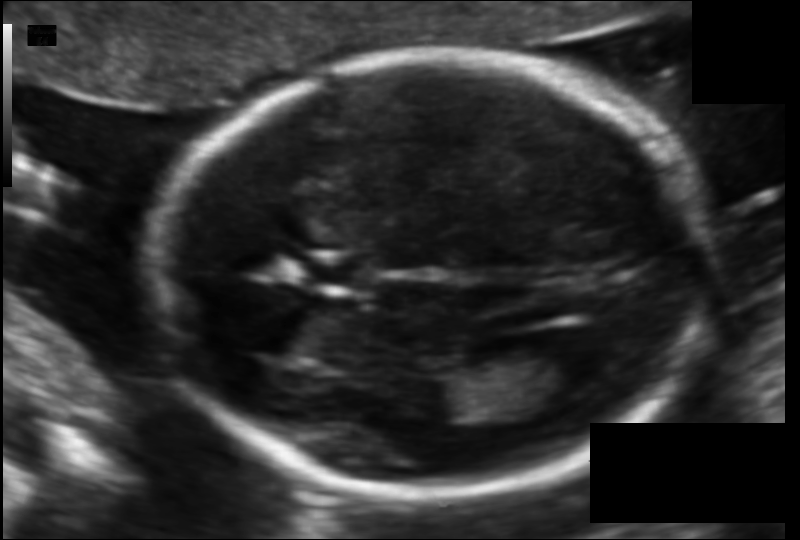
Fetal head ultrasound. Image width: 83.8 mm. Where is the cavum septum pellucidum?

CSP bounding box: [306,254,374,289]